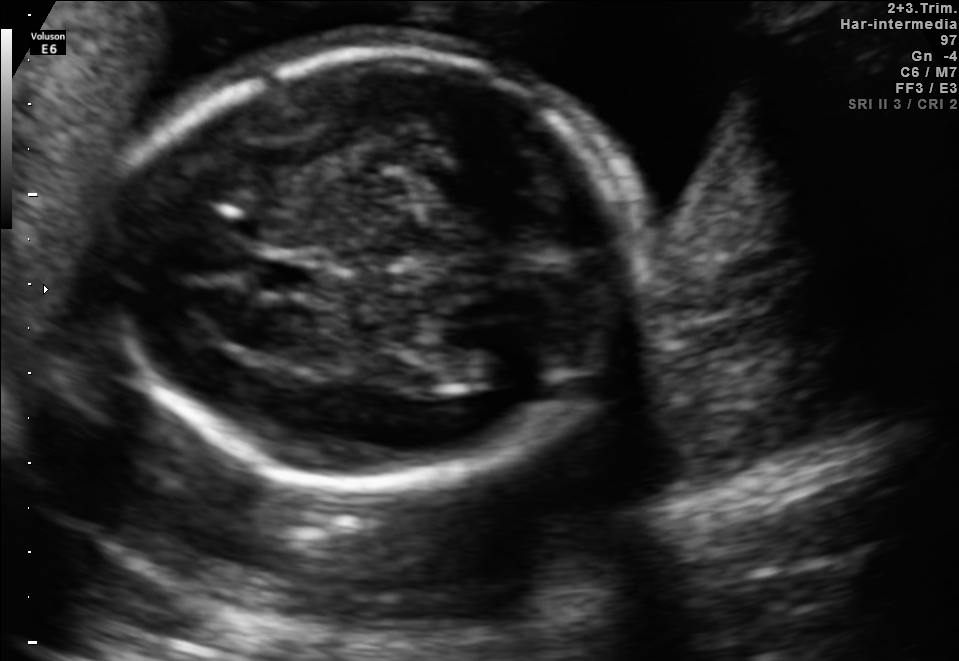
Fetal brain, trans-thalamic plane. Where is the lateral ventricle?

Lateral ventricle bounding box: [419,323,522,387]